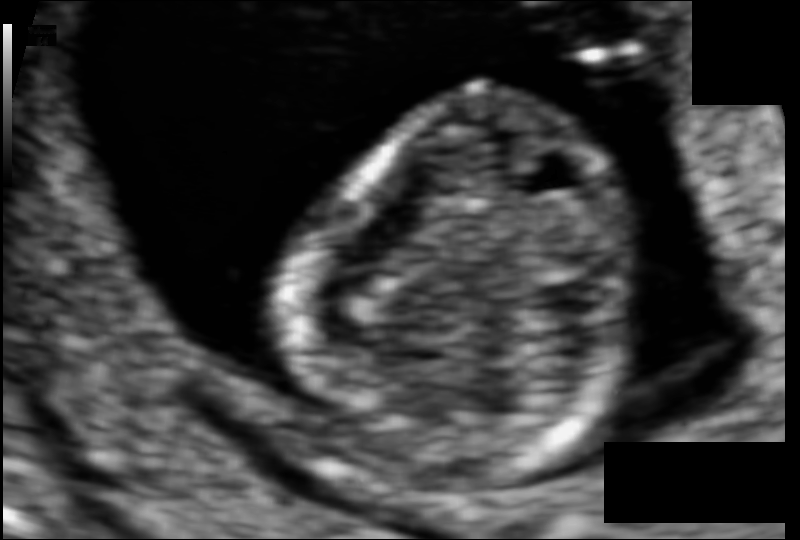
Estimate the fetal head circumference from this 2D ultrasound.

Head circumference: 69.3 mm (image width 48.3 mm).